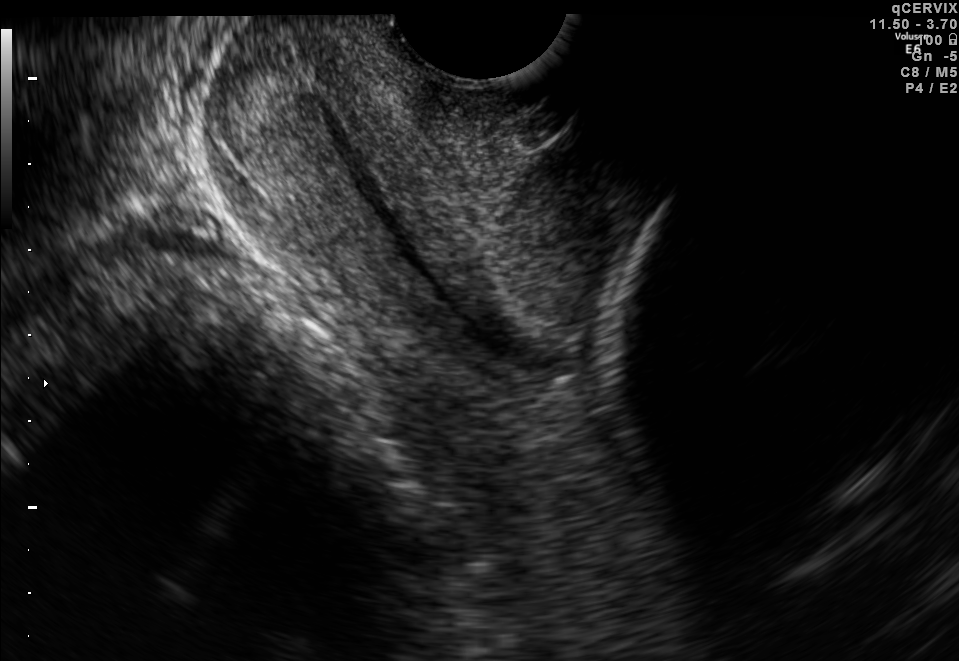
Classify this ultrasound image as one of these — fetal abdomen, fetal brain, fetal femur, fetal thorax, maternal cervix, or other. If it's fetal brain and one of the three standard brain planes (trans-thalamic, trans-cerebellum, trans-ventricular), name which.

Maternal cervix